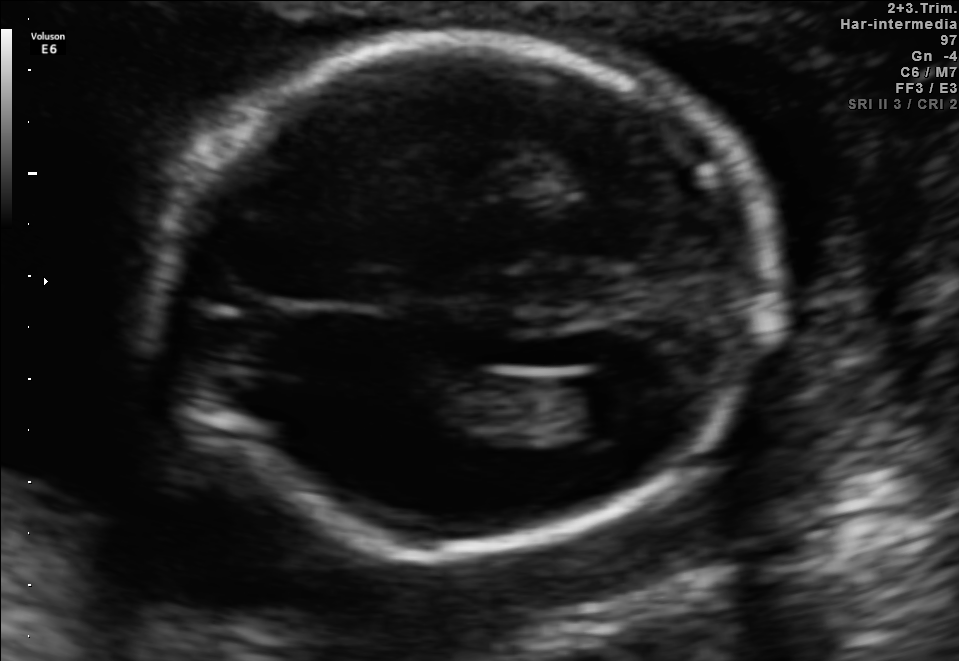
Fetal brain, trans-ventricular plane. Where is the fetal head?

Head bounding box: [125,30,790,561]